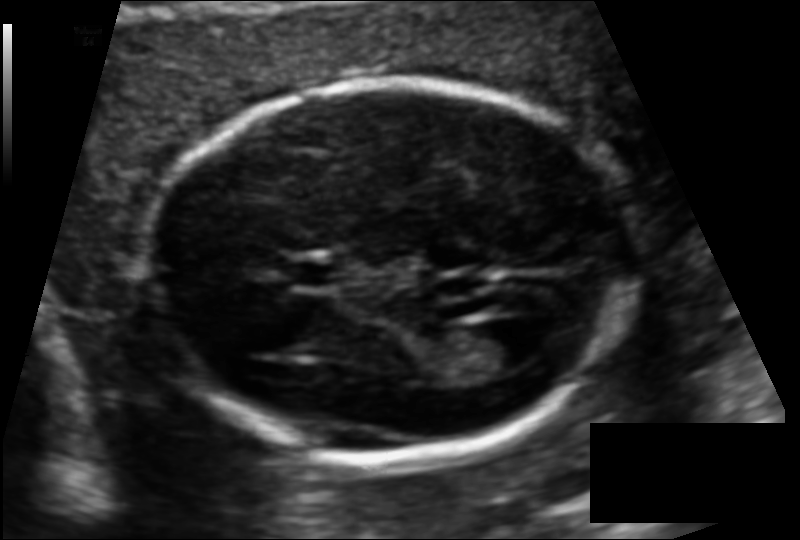
Fetal head ultrasound. Image width: 88.0 mm. Give [x1,y1,x2,y2] bounding boxes for each visible structure among: fetal head, CSP, LV.

Head: [148,79,631,457]
CSP: [288,262,339,285]
Lateral ventricle: [462,311,551,378]